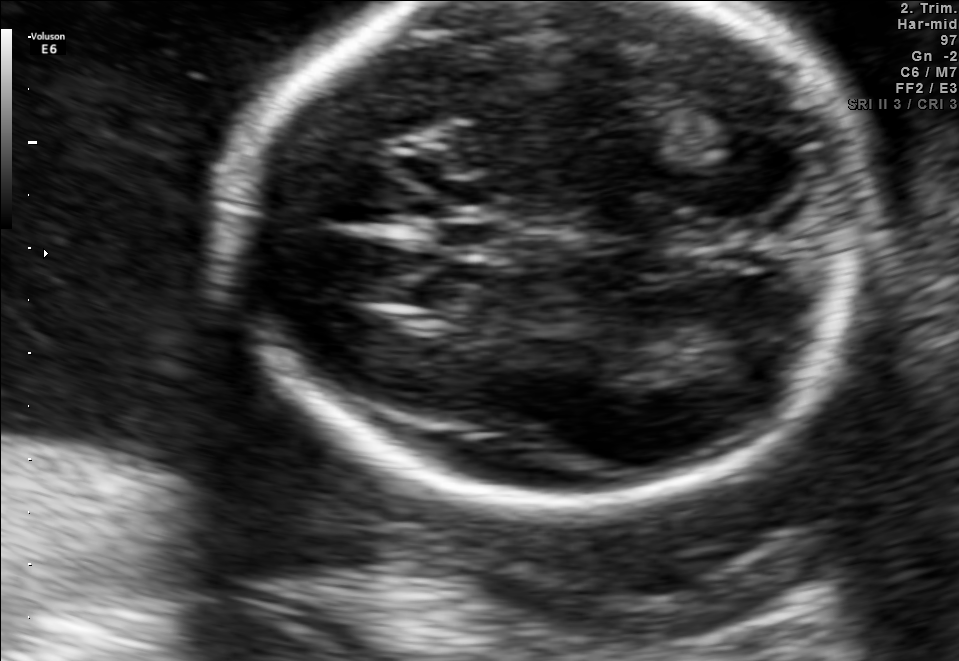
In this fetal brain, trans-thalamic plane, give bounding boxes for the head outline, cavum septum pellucidum (CSP), and lateral ventricle (LV), where visible.

Head: [222,2,867,503]
CSP: [436,221,504,252]